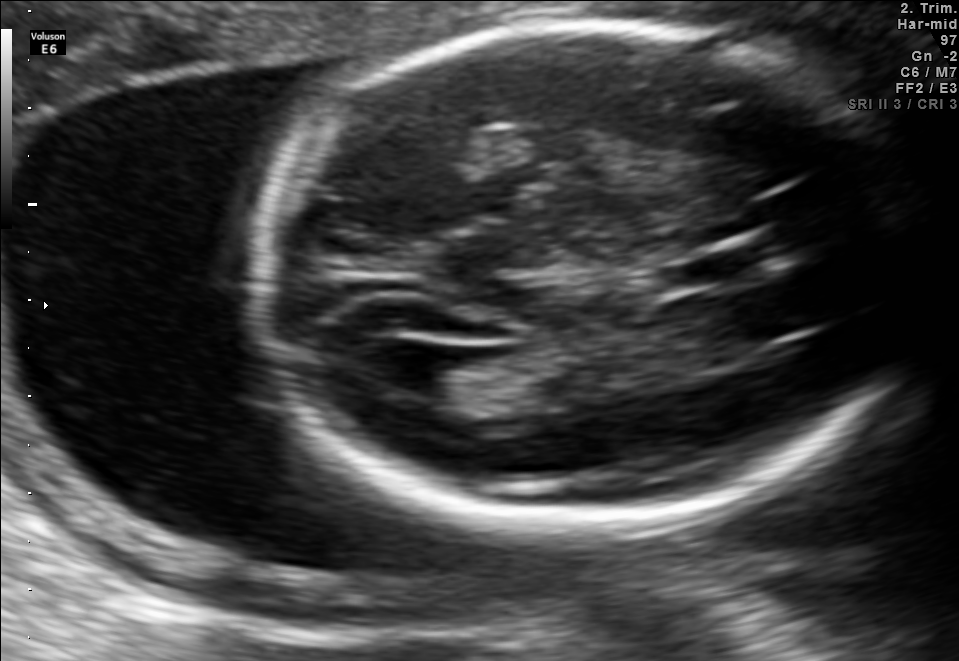
Fetal brain, trans-ventricular plane. Where is the lateral ventricle?

Lateral ventricle bounding box: [366,337,455,400]